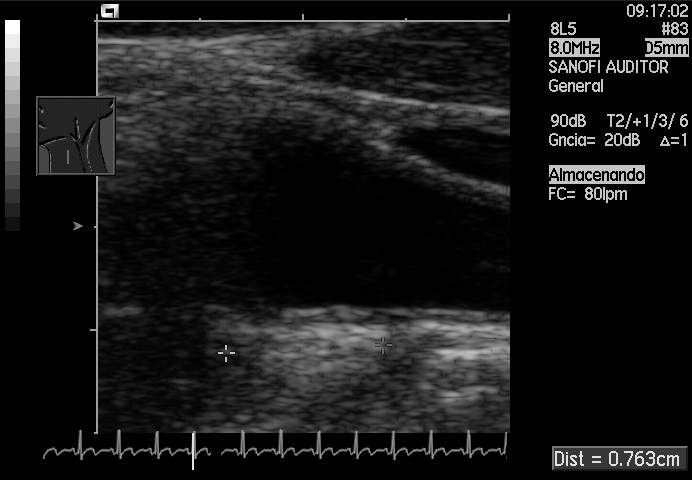
This is a 2D ultrasound frame. Does it show fetal abdomen, fetal brain, fetal femur, fetal thorax, maternal cervix, or other? If it's fetal brain and one of the three standard brain planes (trans-thalamic, trans-cerebellum, trans-ventricular), name which.

Other